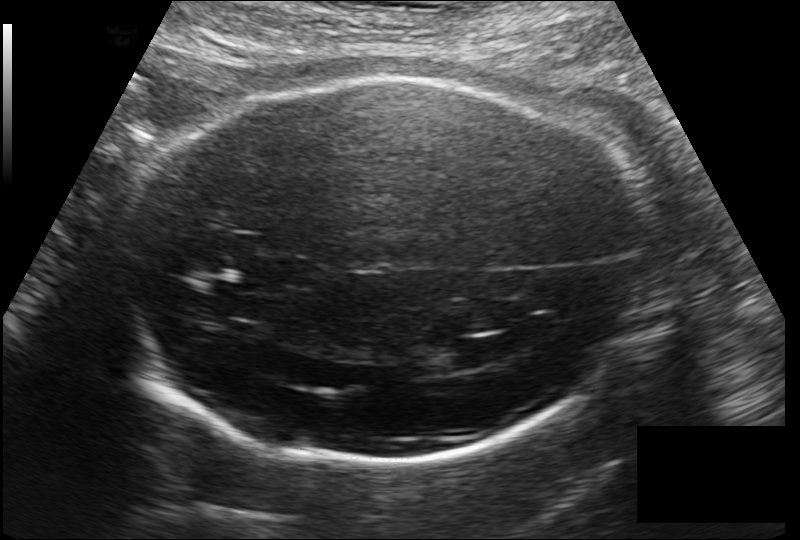
What is the fetal head circumference? Image width is 142.0 mm.

263.5 mm